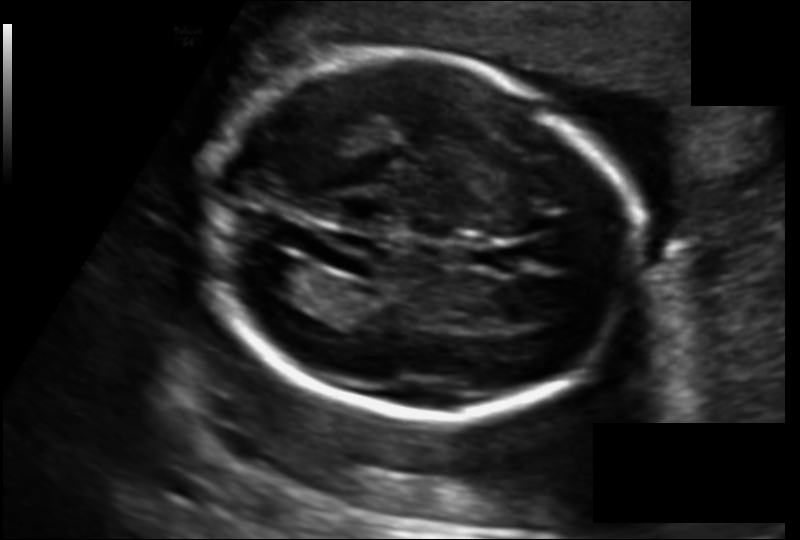
Estimate the fetal head circumference from this 2D ultrasound. Image width: 107.9 mm.

Head circumference: 174.4 mm.